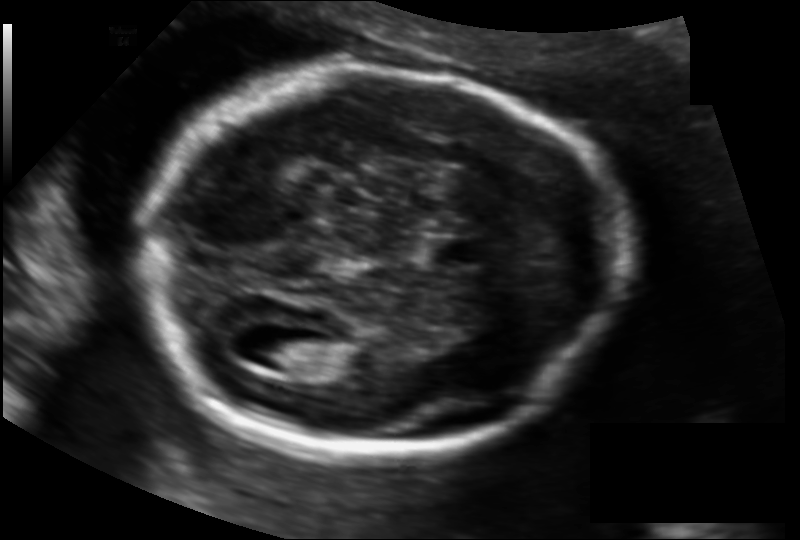
Estimate the fetal head circumference from this 2D ultrasound.

Head circumference: 175.9 mm (image width 102.3 mm).